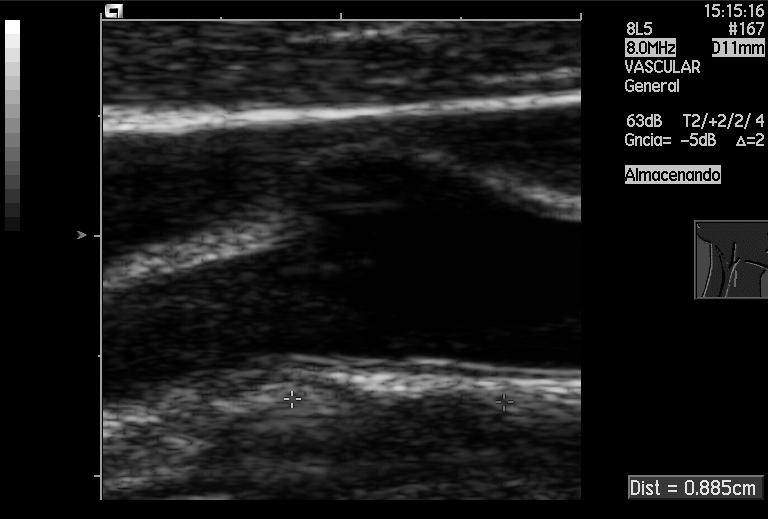
This is a 2D ultrasound frame. Does it show fetal abdomen, fetal brain, fetal femur, fetal thorax, maternal cervix, or other? If it's fetal brain and one of the three standard brain planes (trans-thalamic, trans-cerebellum, trans-ventricular), name which.

Other